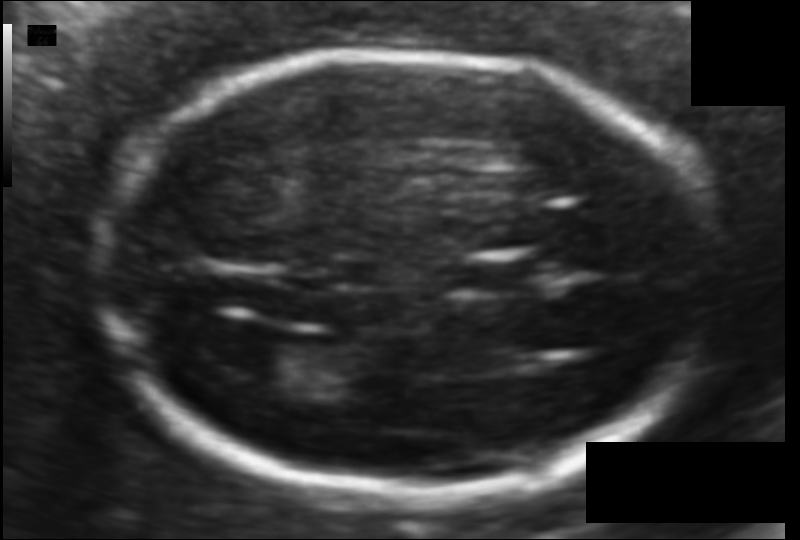
What is the fetal head circumference? Image width is 75.4 mm.

165.0 mm